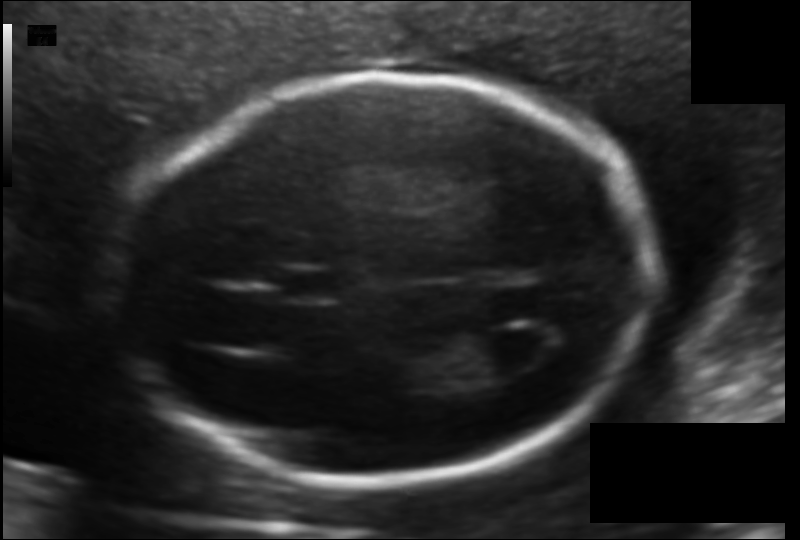
In this fetal head ultrasound, give the bounding box of the fetal head. Image width: 93.0 mm.

[124,76,651,484]